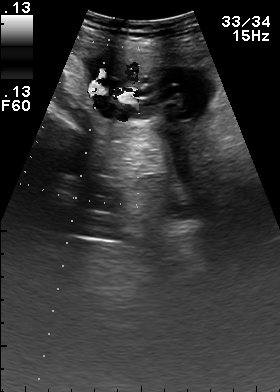
Which standard ultrasound plane is shown: fetal abdomen, fetal brain, fetal femur, fetal thorax, maternal cervix, or other? If it's fetal brain and one of the three standard brain planes (trans-thalamic, trans-cerebellum, trans-ventricular), name which.

Other